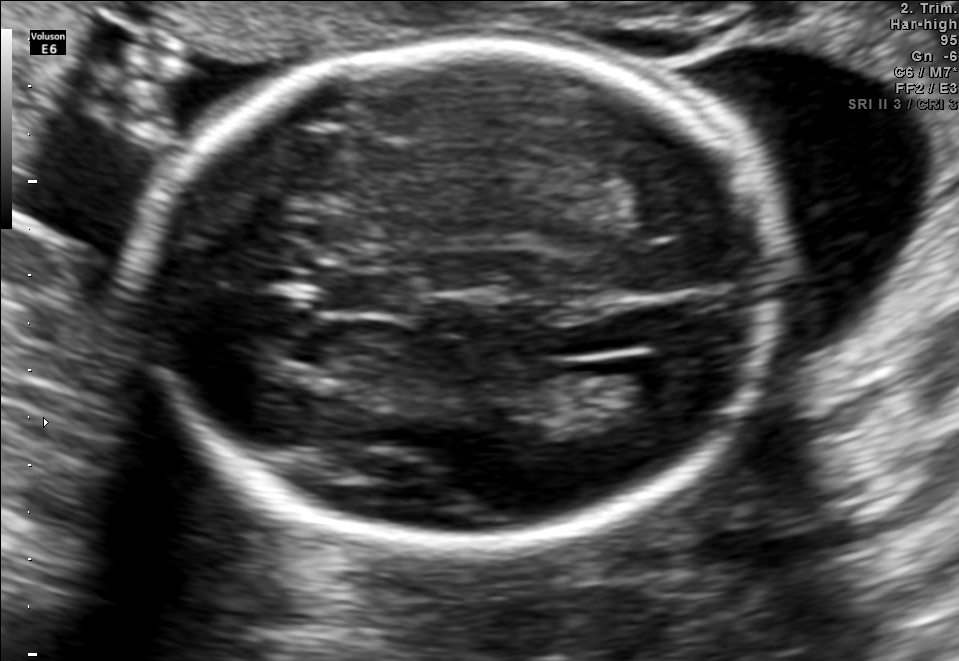
This is a 2D ultrasound frame. Does it show fetal abdomen, fetal brain, fetal femur, fetal thorax, maternal cervix, or other? If it's fetal brain and one of the three standard brain planes (trans-thalamic, trans-cerebellum, trans-ventricular), name which.

Fetal brain (trans-ventricular plane)